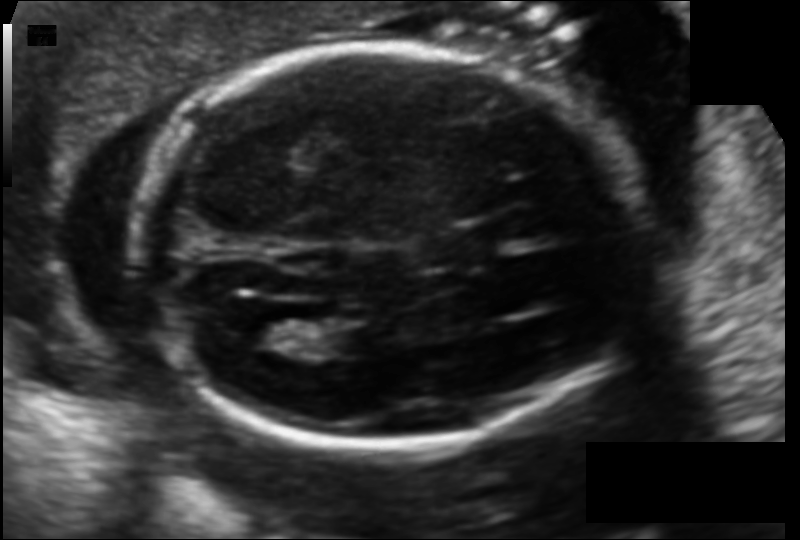
Fetal head ultrasound. Image width: 96.5 mm. Where is the cavum septum pellucidum?

CSP bounding box: [421,230,485,272]